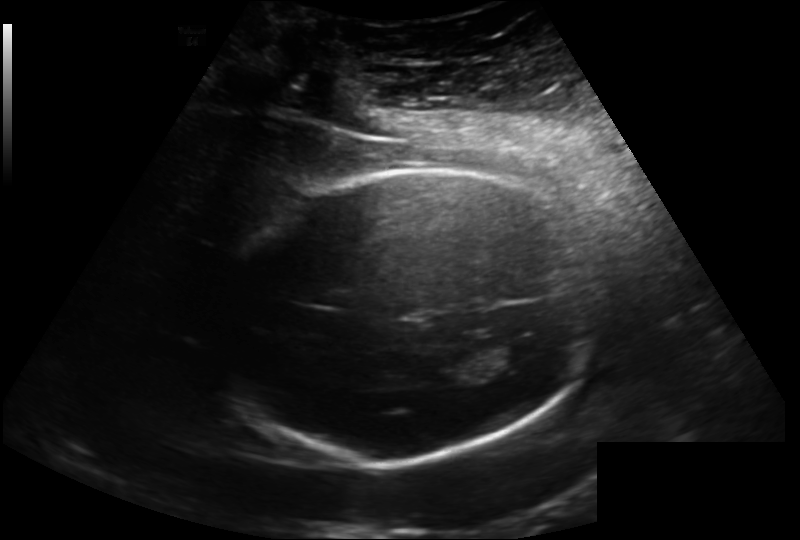
Fetal head ultrasound. Image width: 161.6 mm. Locate the fetal head.

Head: [208,171,606,461]